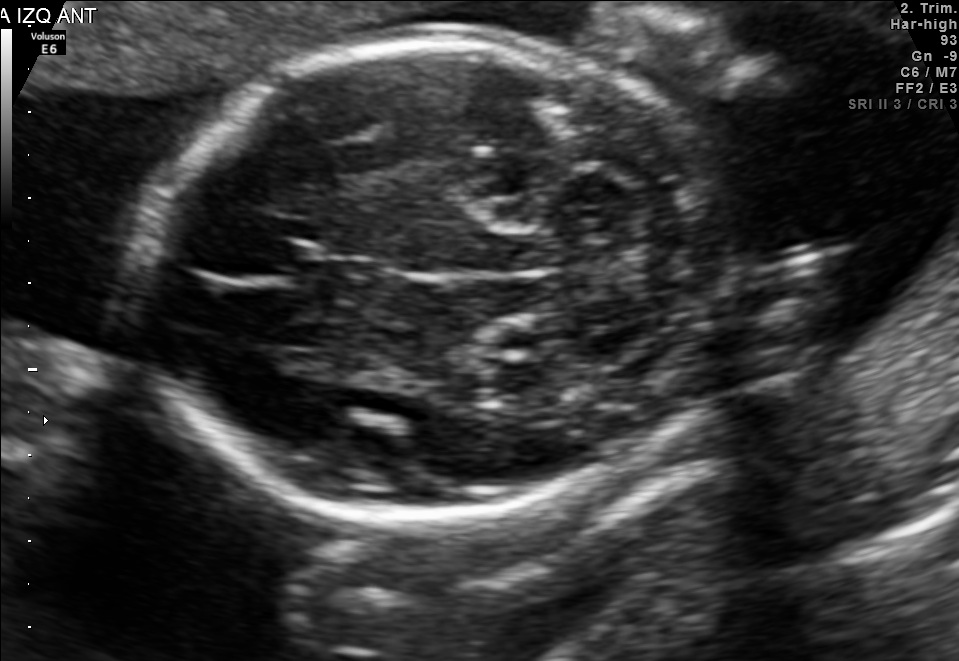
Fetal brain, trans-cerebellum plane. Give [x1,y1,x2,y2] bounding boxes for each visible structure among: fetal head, CSP, LV.

Head: [139,33,740,520]